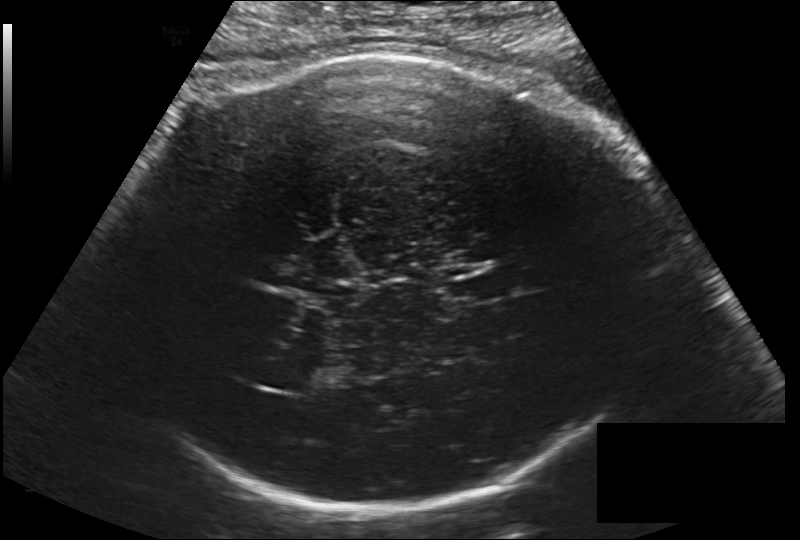
In this fetal head ultrasound, give the bounding box of the lateral ventricle. Image width: 162.2 mm.

[264,361,319,394]